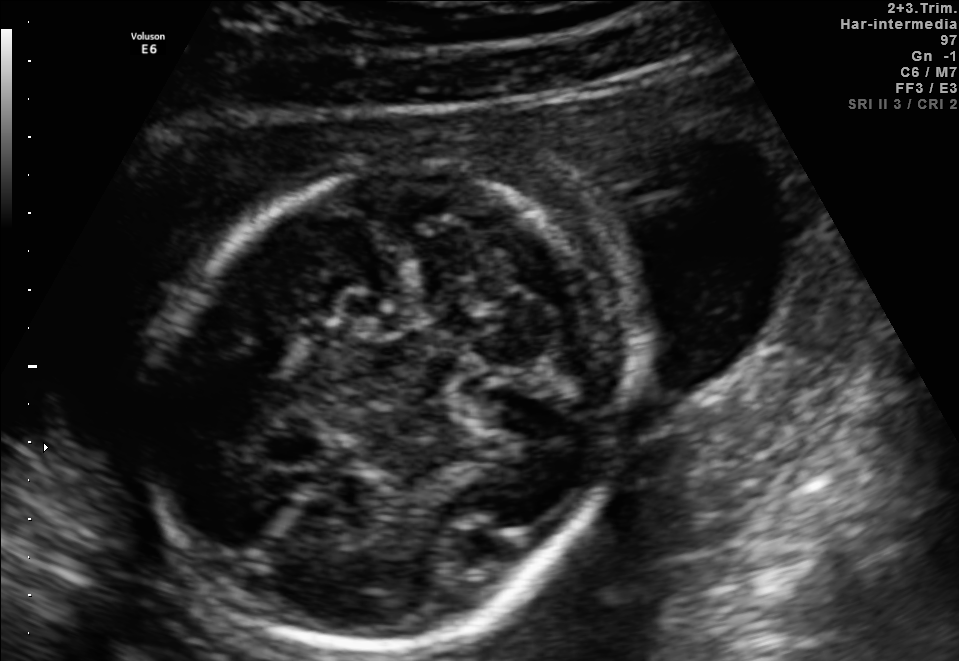
Fetal brain, trans-cerebellum plane. Give [x1,y1,x2,y2] bounding boxes for each visible structure among: fetal head, CSP, LV.

Head: [153,162,616,647]